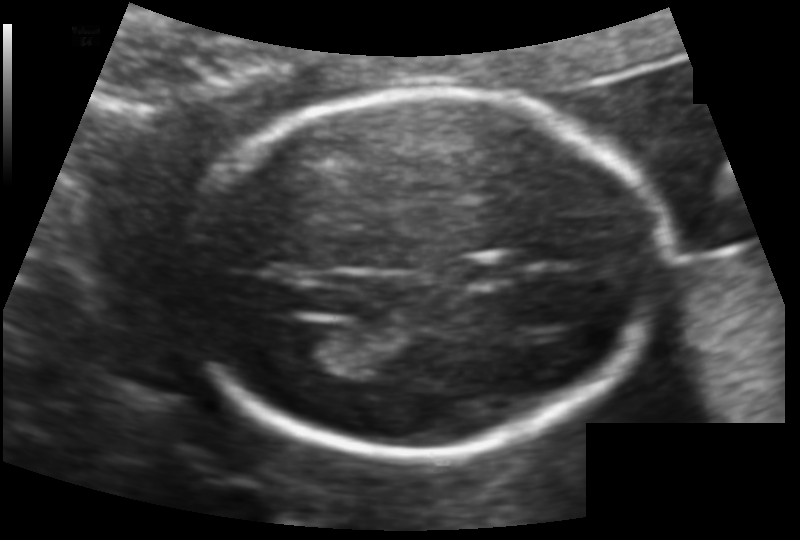
Fetal head ultrasound. Image width: 90.1 mm. Locate the cavum septum pellucidum.

CSP: [457,252,522,288]